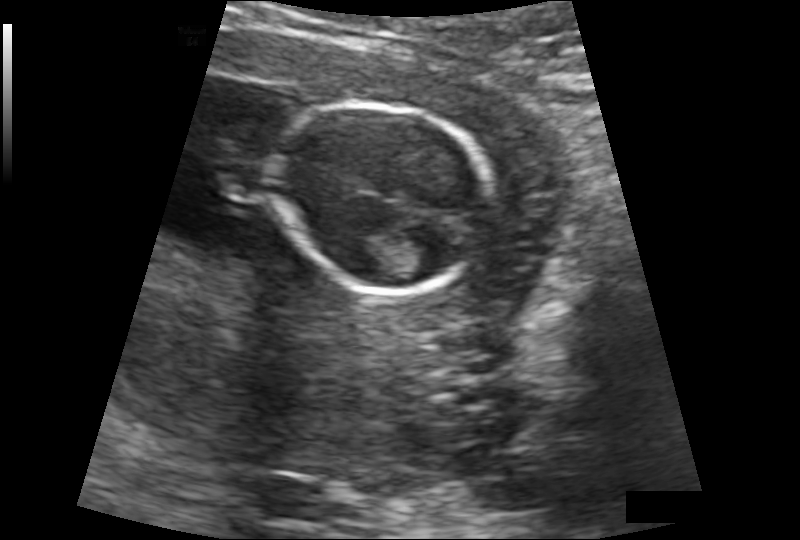
From this fetal ultrasound, estimate the head circumference (image width 105.8 mm).

Head circumference: 88.5 mm.